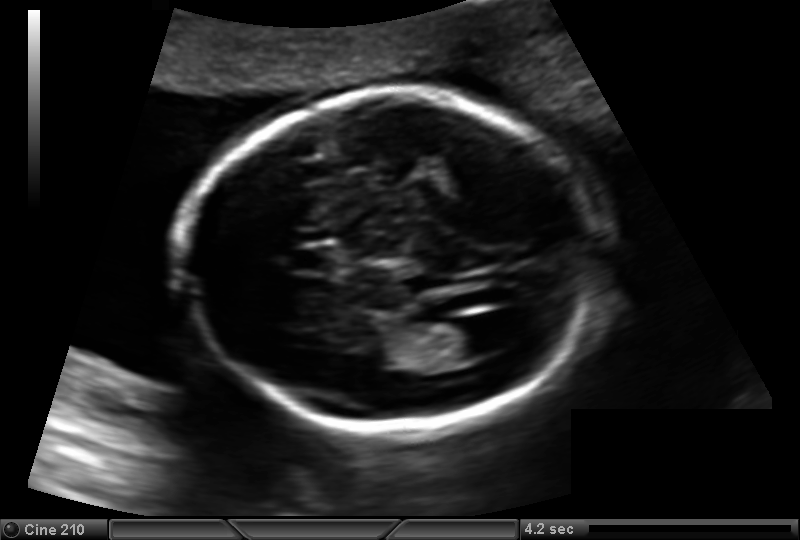
Fetal head ultrasound. Image width: 109.7 mm. Locate the lateral ventricle.

Lateral ventricle: [426,314,504,366]